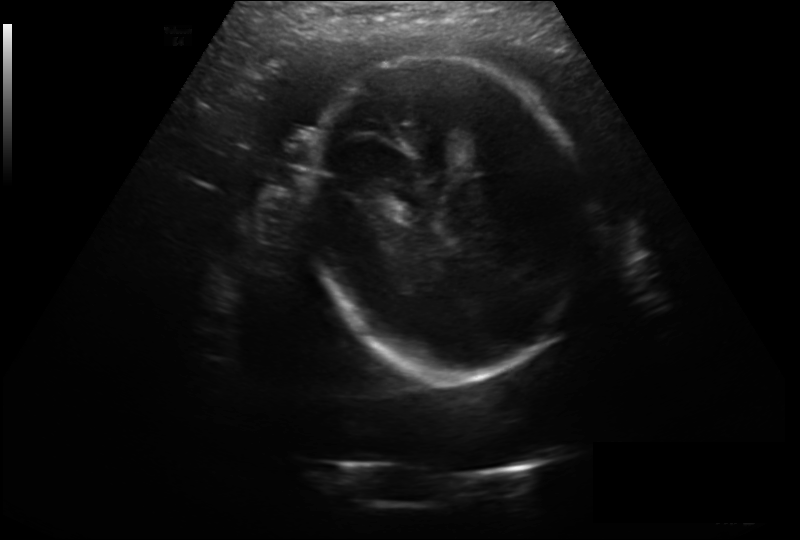
From this fetal ultrasound, estimate the head circumference (image width 197.0 mm).

Head circumference: 234.6 mm.